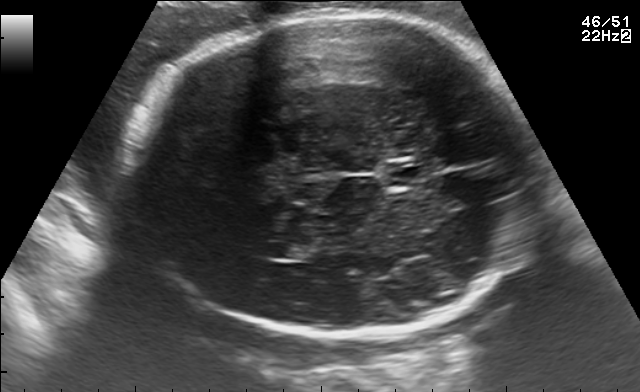
Fetal brain, trans-thalamic plane. Give [x1,y1,x2,y2] bounding boxes for each visible structure among: fetal head, CSP, LV.

Head: [125,17,539,336]
CSP: [387,161,427,187]
Lateral ventricle: [261,240,312,260]